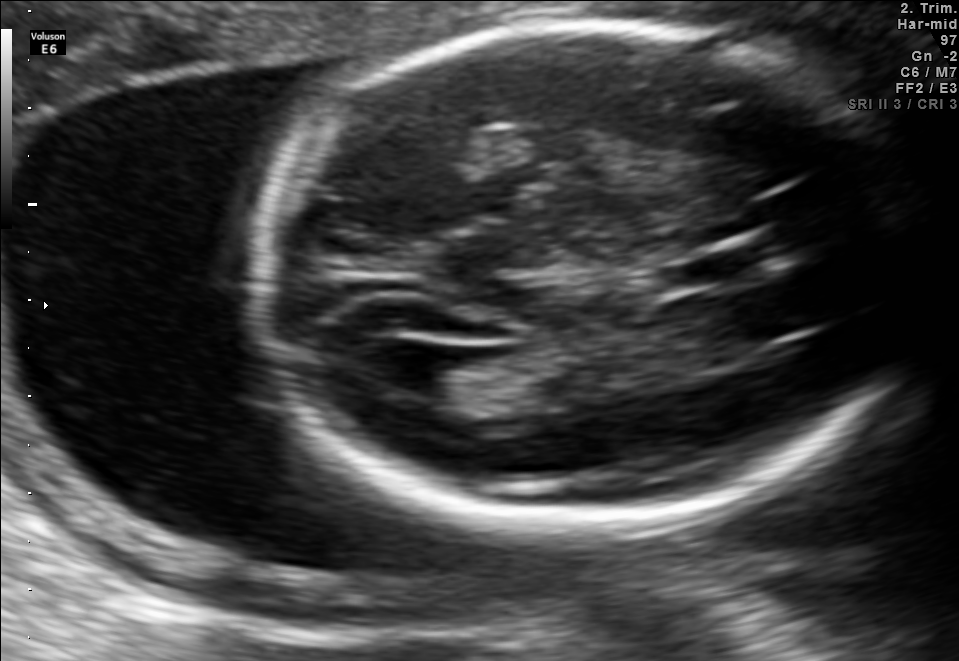
Fetal brain, trans-ventricular plane. Locate the lateral ventricle.

Lateral ventricle: [366,337,455,400]